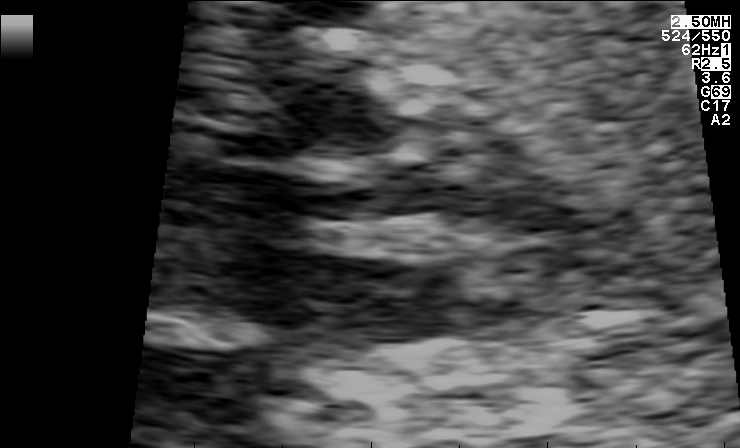
Classify this ultrasound image as one of these — fetal abdomen, fetal brain, fetal femur, fetal thorax, maternal cervix, or other. If it's fetal brain and one of the three standard brain planes (trans-thalamic, trans-cerebellum, trans-ventricular), name which.

Other